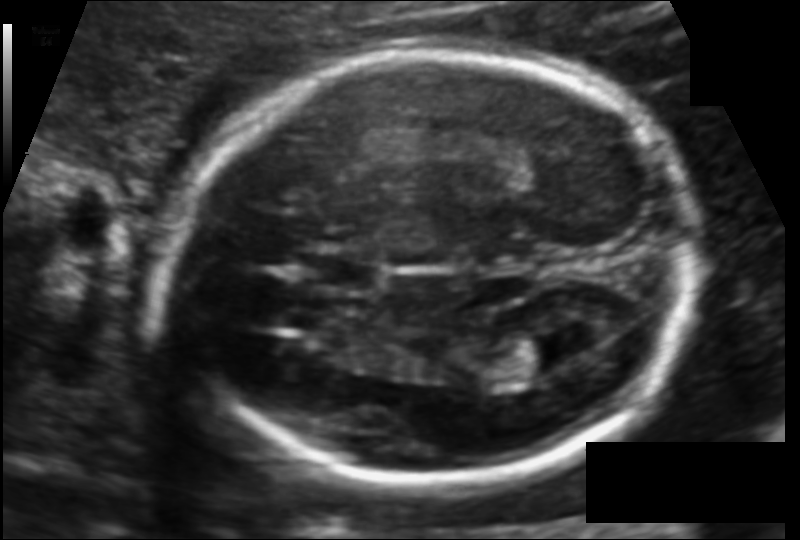
Estimate the fetal head circumference from this 2D ultrasound.

Head circumference: 172.8 mm (image width 90.0 mm).